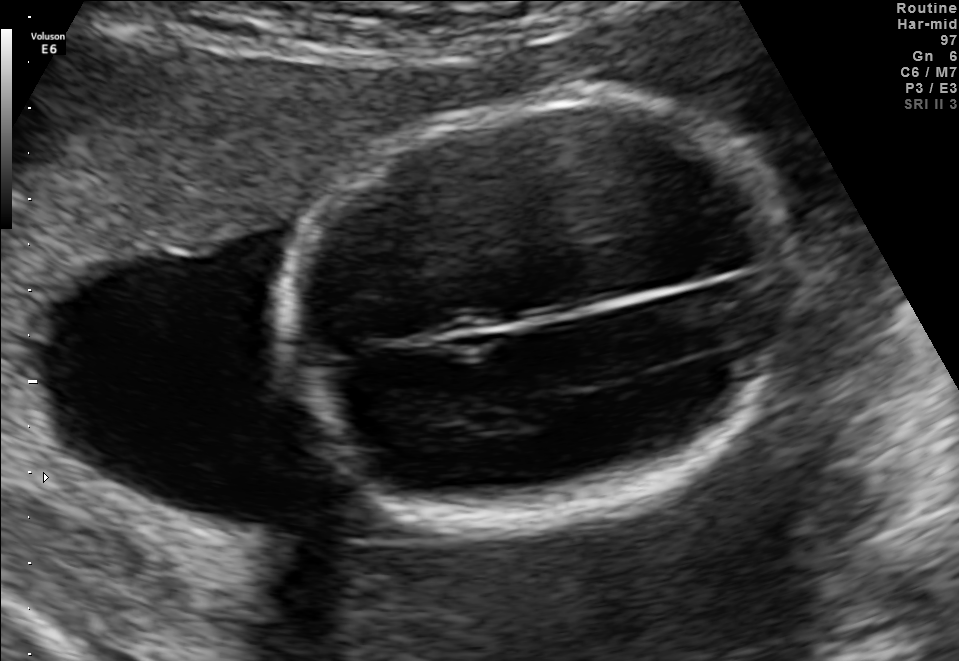
Fetal brain, trans-thalamic plane. Where is the fetal head?

Head bounding box: [291,103,790,518]